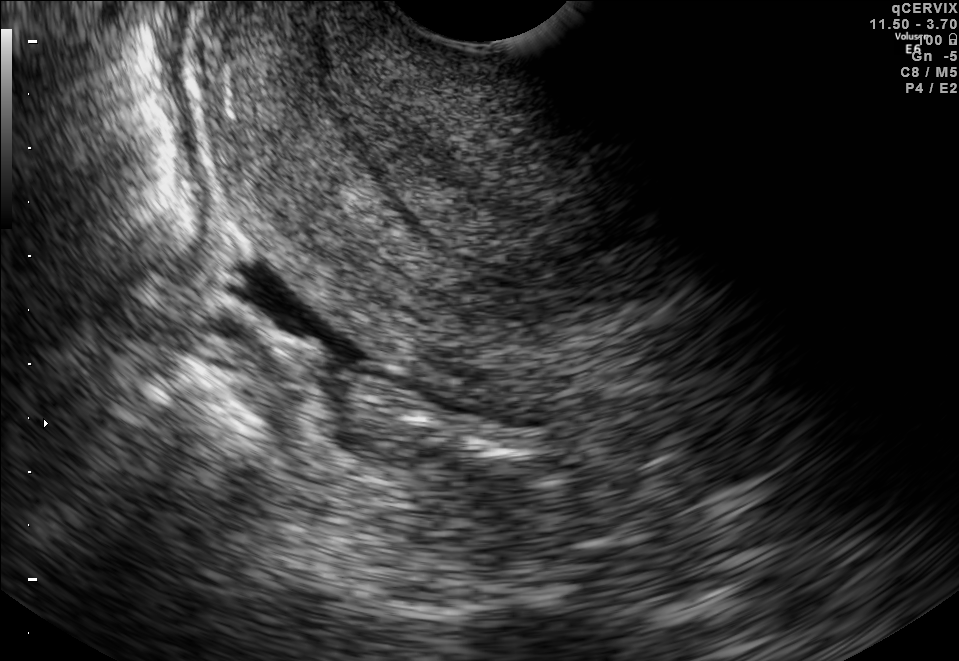
This is a 2D ultrasound frame. Does it show fetal abdomen, fetal brain, fetal femur, fetal thorax, maternal cervix, or other? If it's fetal brain and one of the three standard brain planes (trans-thalamic, trans-cerebellum, trans-ventricular), name which.

Maternal cervix